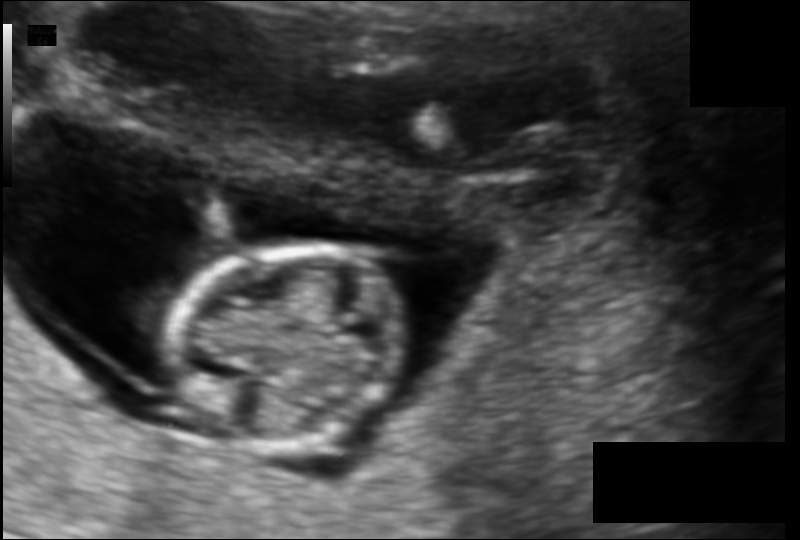
Estimate the fetal head circumference from this 2D ultrasound.

Head circumference: 75.8 mm (image width 83.9 mm).